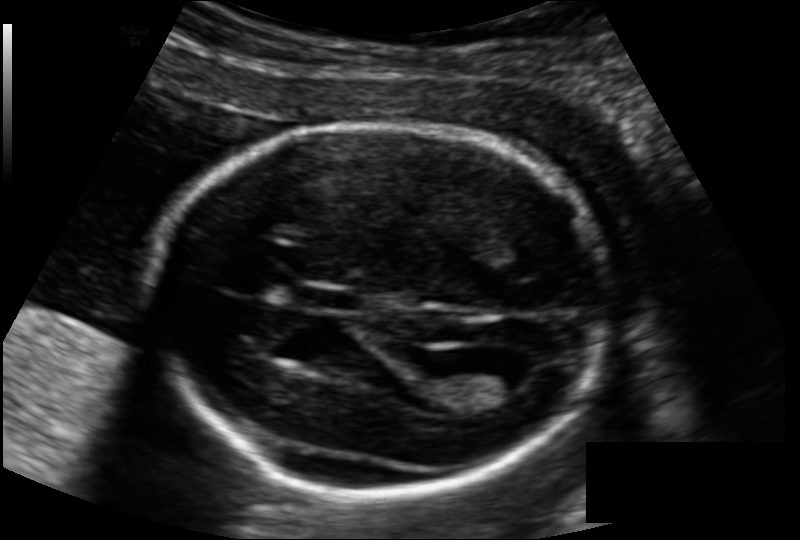
Fetal head ultrasound. Image width: 106.7 mm. Where is the lateral ventricle?

Lateral ventricle bounding box: [467,350,539,407]